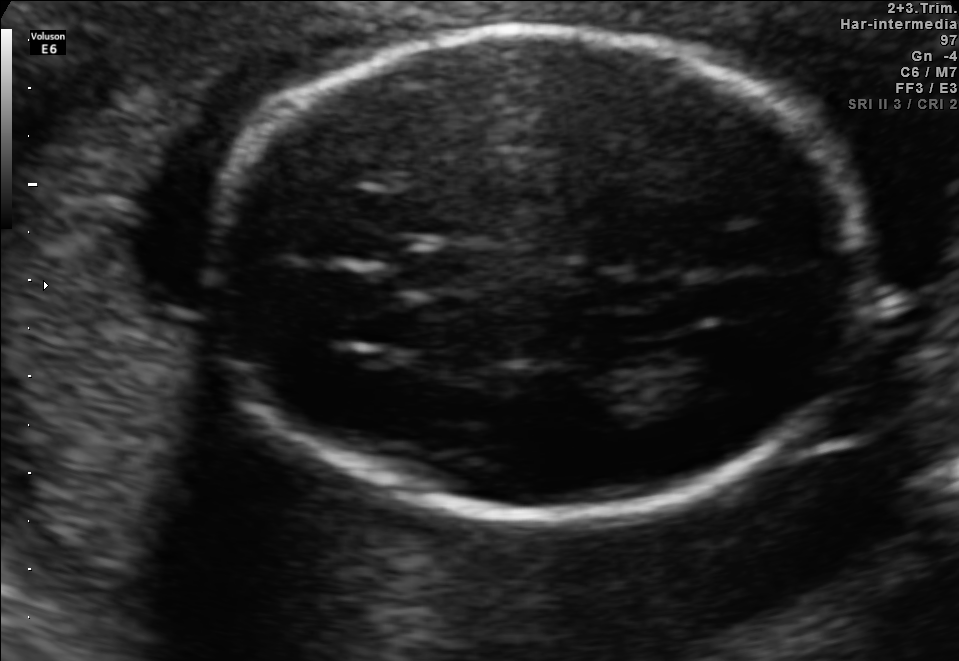
Fetal brain, trans-thalamic plane. Locate the cavum septum pellucidum.

CSP: [398,246,483,295]